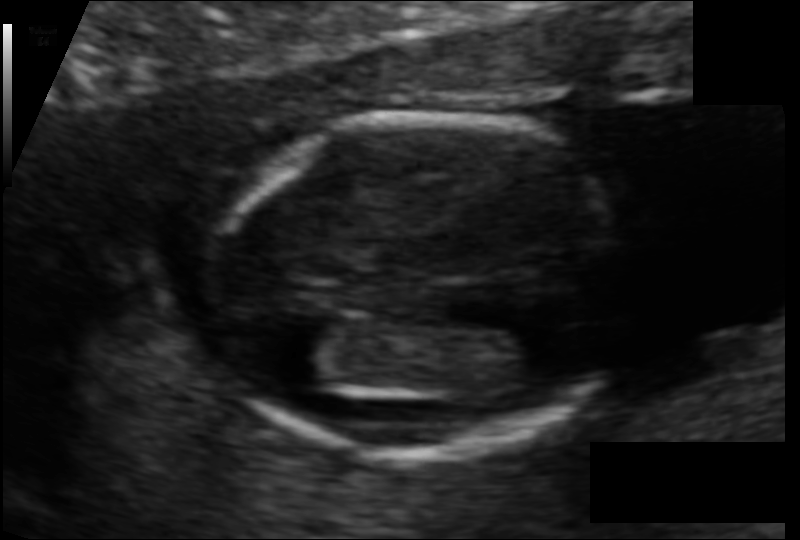
What is the fetal head circumference? Image width is 65.5 mm.

101.1 mm